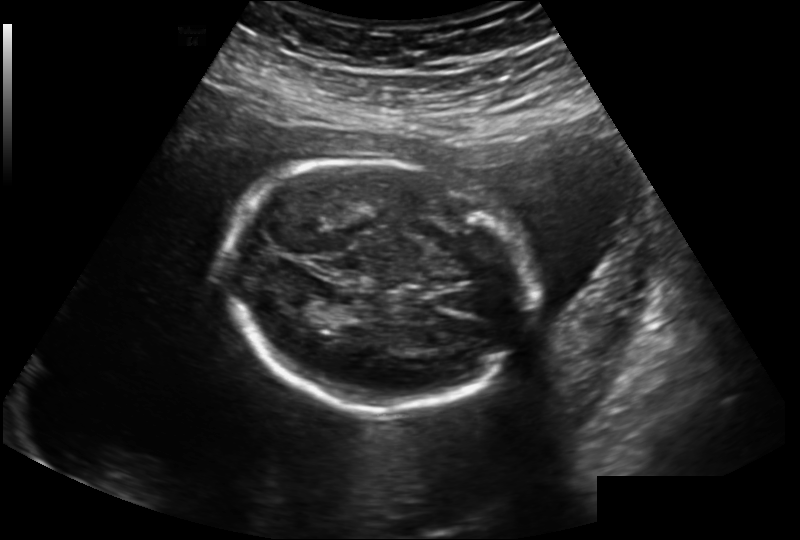
From this fetal ultrasound, estimate the head circumference (image width 161.6 mm).

Head circumference: 185.6 mm.